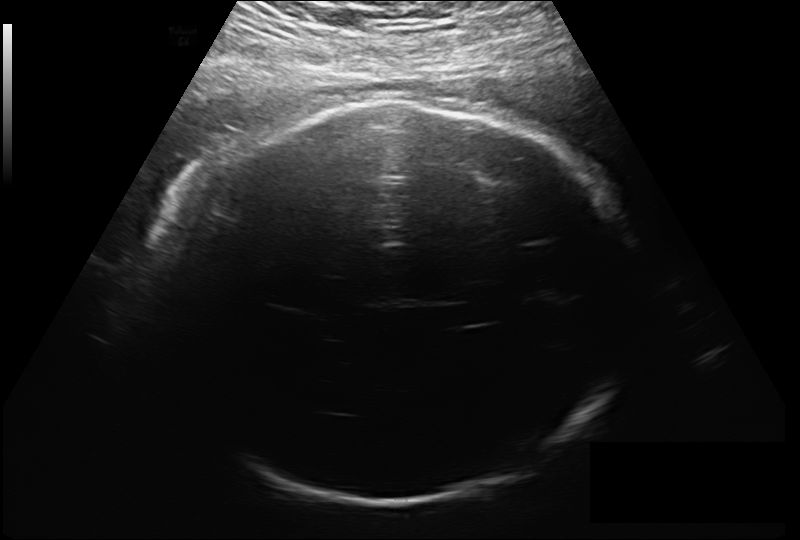
Estimate the fetal head circumference from this 2D ultrasound. Image width: 170.5 mm.

Head circumference: 306.0 mm.